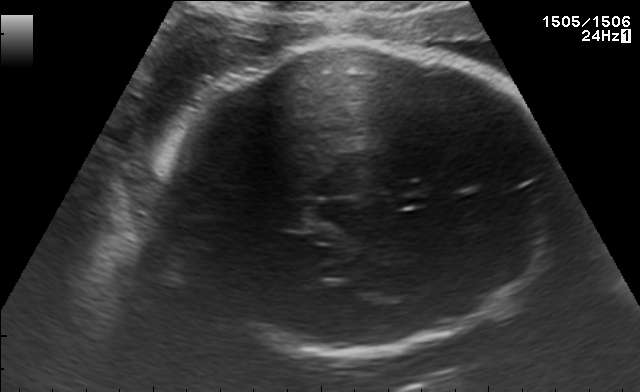
Fetal brain, trans-thalamic plane. Locate the fetal head.

Head: [158,47,558,355]